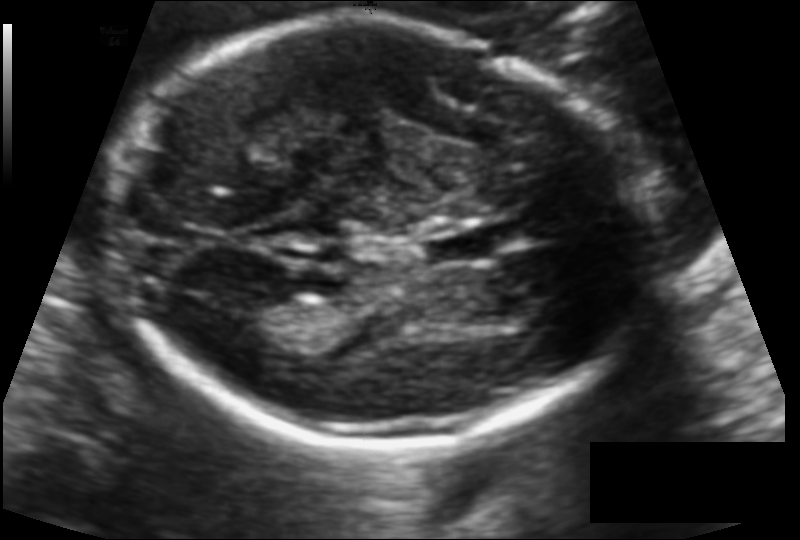
In this fetal head ultrasound, give the bounding box of the cavum septum pellucidum. Image width: 90.9 mm.

[417,221,499,270]